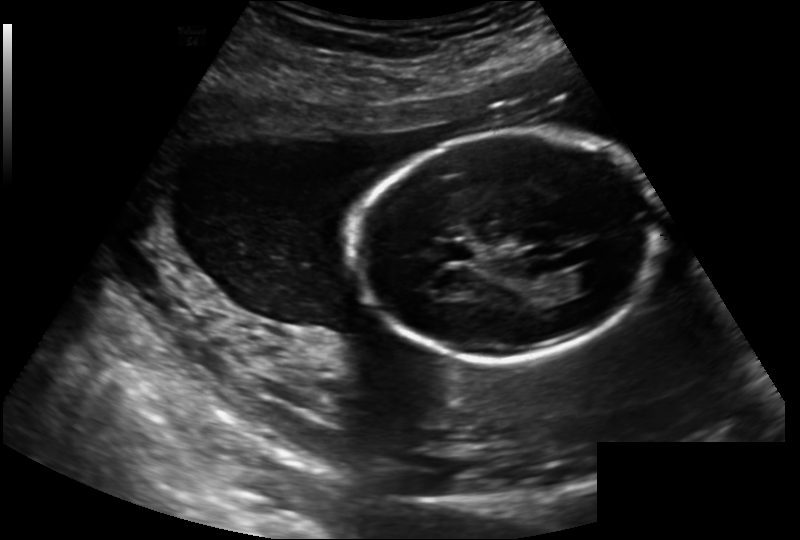
Measure the fetal head circumference shown in this ultrasound image. Image width: 161.7 mm.

Head circumference: 175.9 mm.